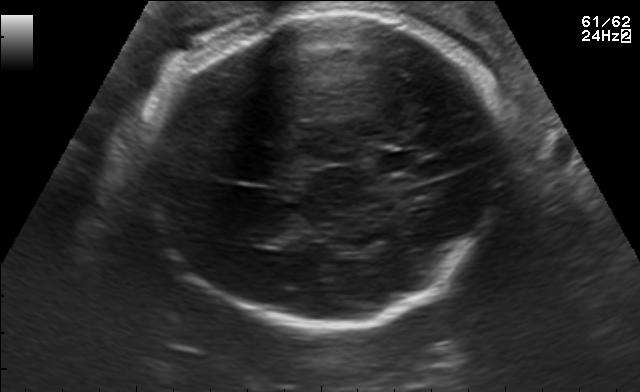
Fetal brain, trans-thalamic plane. Where is the fetal head?

Head bounding box: [131,11,506,326]